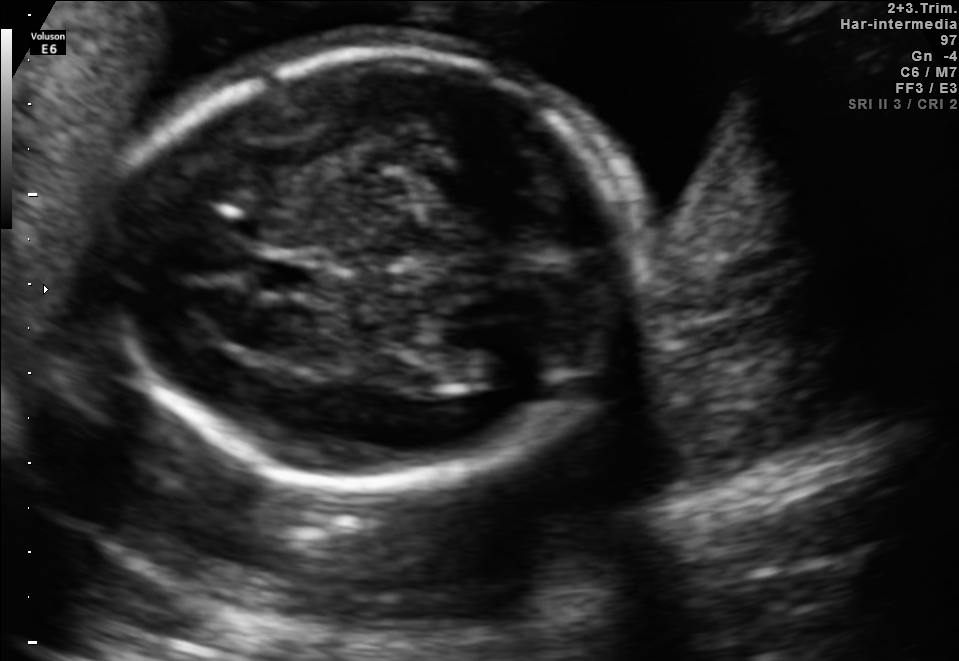
Fetal brain, trans-thalamic plane. Locate the fetal head and, if visible, the cavum septum pellucidum (CSP) and lateral ventricle (LV). Give bounding boxes as [x1,y1,x2,y2].

Head: [111,48,648,473]
CSP: [255,260,323,294]
Lateral ventricle: [419,323,522,387]